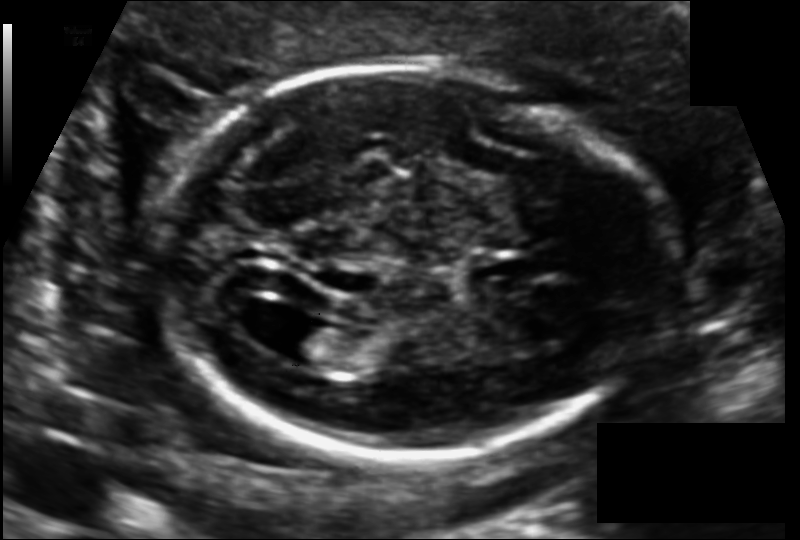
Estimate the fetal head circumference from this 2D ultrasound.

Head circumference: 171.2 mm (image width 94.6 mm).